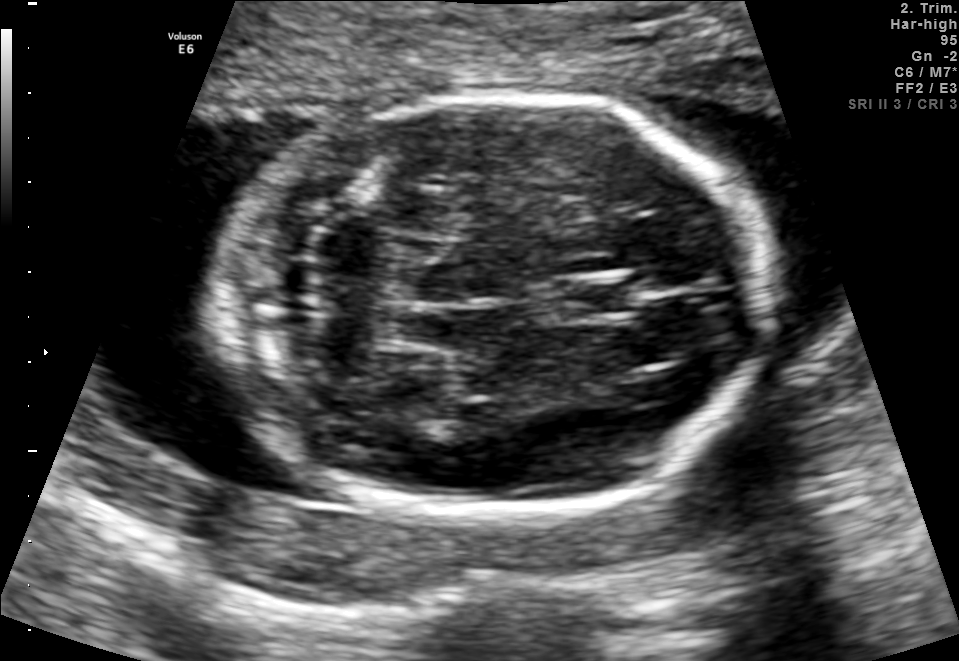
Fetal brain, trans-cerebellum plane. Where is the cavum septum pellucidum?

CSP bounding box: [547,277,634,322]